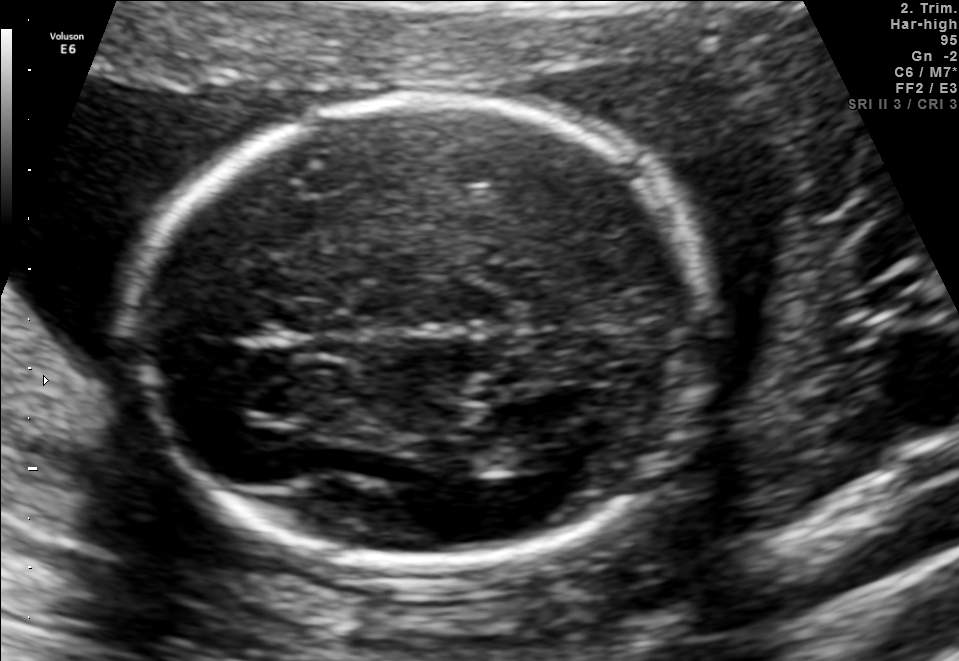
Fetal brain, trans-thalamic plane. Where is the lateral ventricle?

Lateral ventricle bounding box: [471,431,565,478]